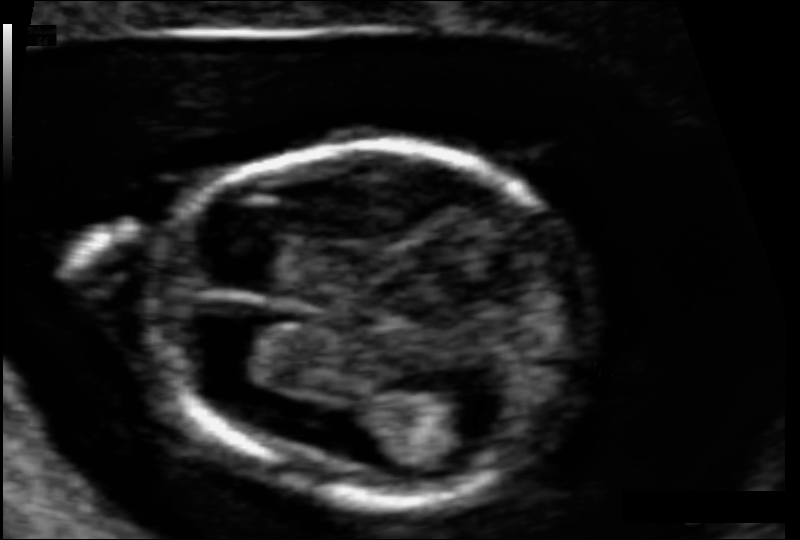
In this fetal head ultrasound, give bounding boxes for the head outline, cavum septum pellucidum (CSP), and lateral ventricle (LV), where visible. Image width: 50.1 mm.

Head: [149,145,592,502]